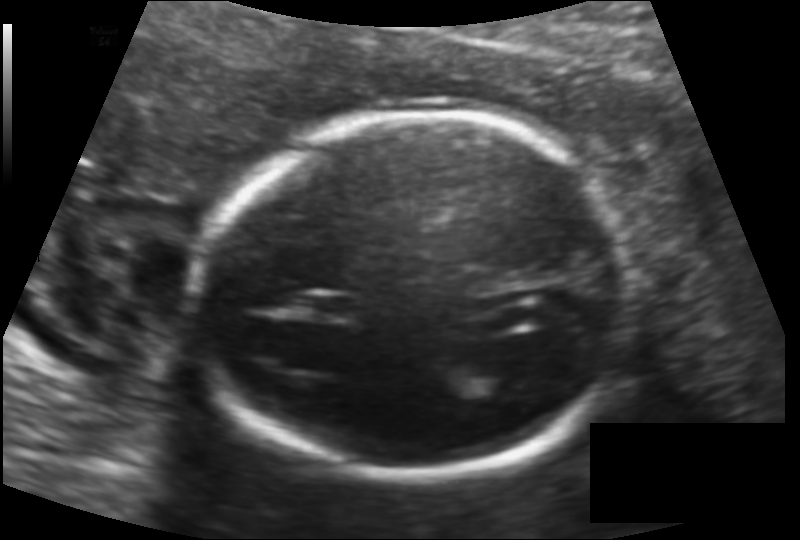
From this fetal ultrasound, estimate the head circumference (image width 104.4 mm).

Head circumference: 169.5 mm.